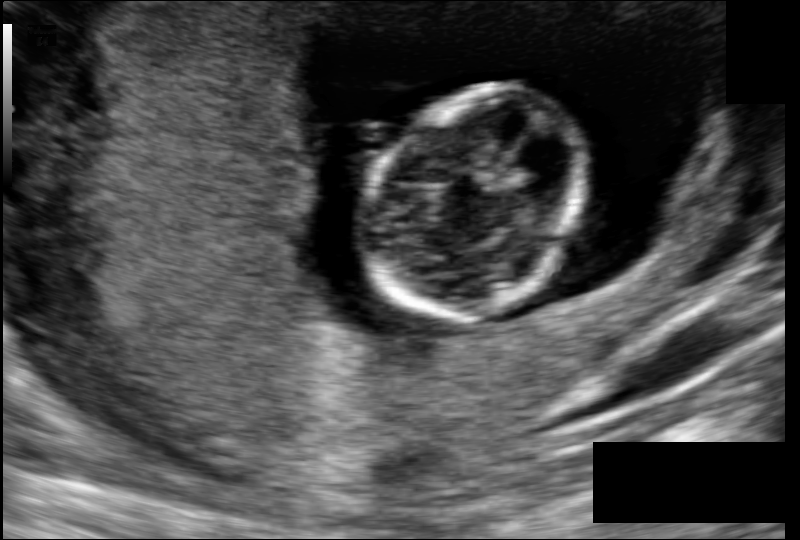
In this fetal head ultrasound, give the bounding box of the fetal head. Image width: 86.3 mm.

[360,86,588,324]